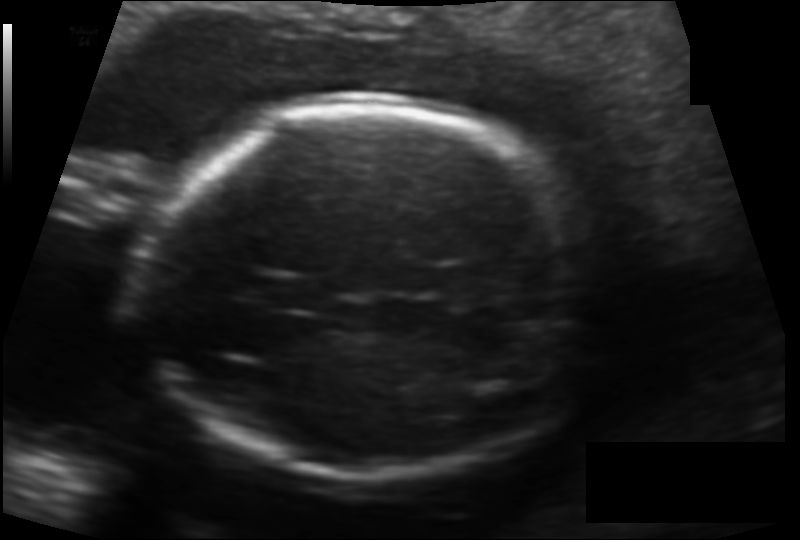
Fetal head ultrasound. Image width: 105.8 mm. Where is the fetal head?

Head bounding box: [143,101,593,483]